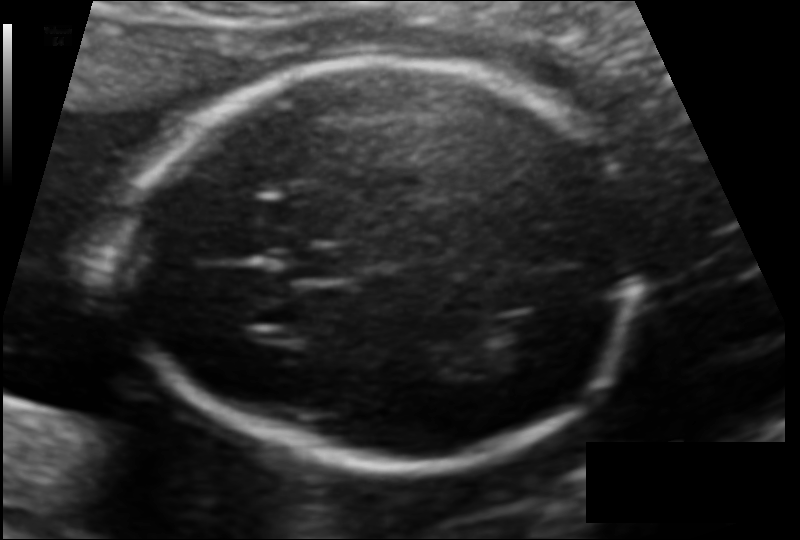
In this fetal head ultrasound, give the bounding box of the fetal head. Image width: 92.5 mm.

[126,58,641,464]